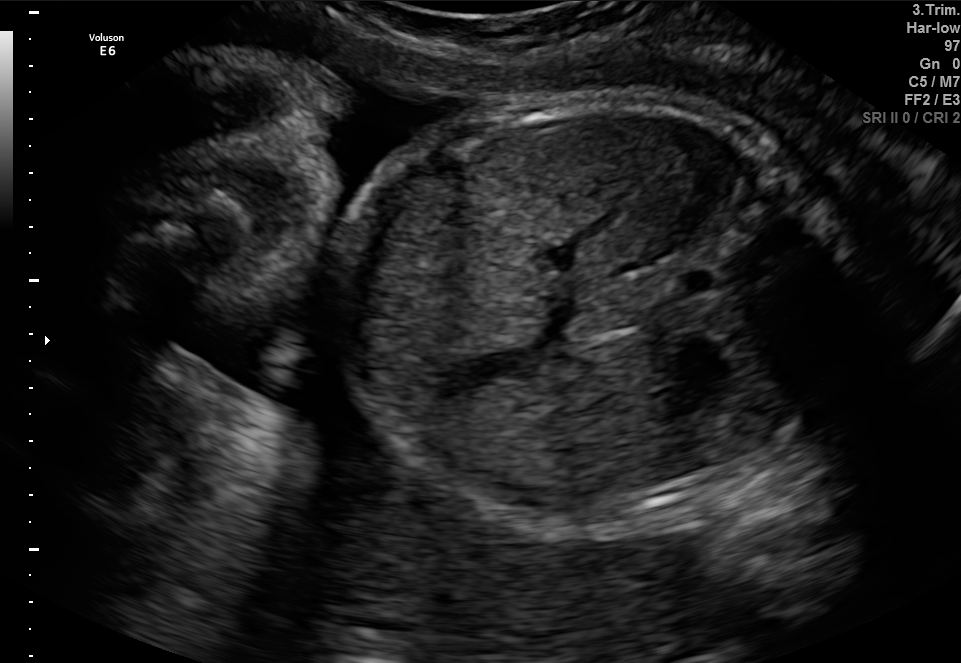
Which standard ultrasound plane is shown: fetal abdomen, fetal brain, fetal femur, fetal thorax, maternal cervix, or other? If it's fetal brain and one of the three standard brain planes (trans-thalamic, trans-cerebellum, trans-ventricular), name which.

Fetal abdomen